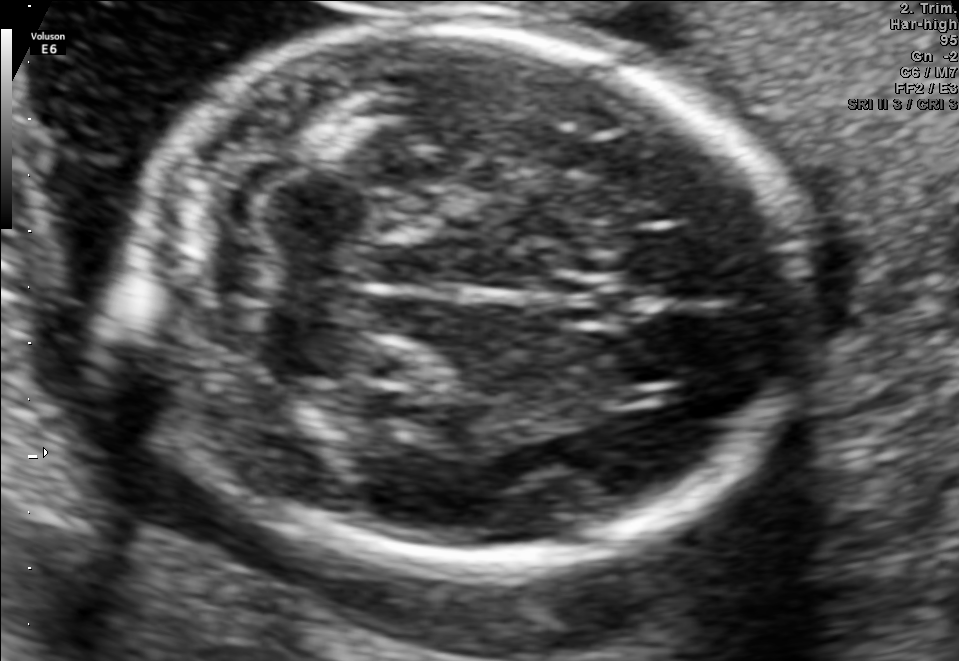
Fetal brain, trans-cerebellum plane. Give [x1,y1,x2,y2] bounding boxes for each visible structure among: fetal head, CSP, LV.

Head: [132,26,801,567]